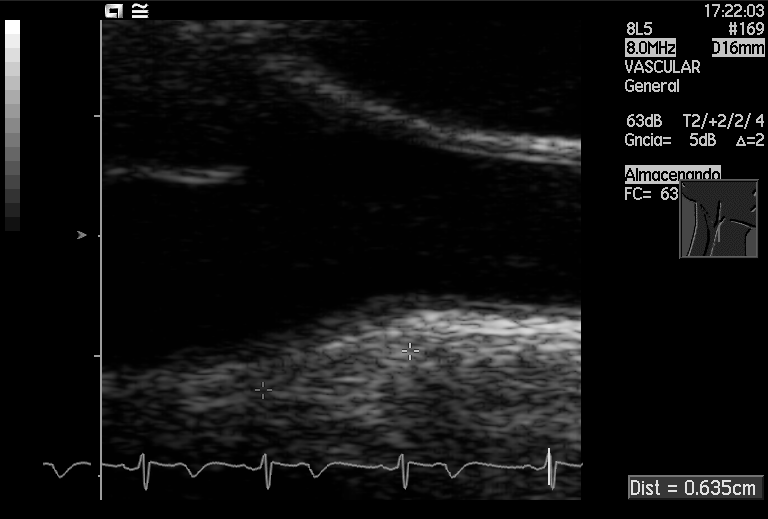
This is a 2D ultrasound frame. Does it show fetal abdomen, fetal brain, fetal femur, fetal thorax, maternal cervix, or other? If it's fetal brain and one of the three standard brain planes (trans-thalamic, trans-cerebellum, trans-ventricular), name which.

Other